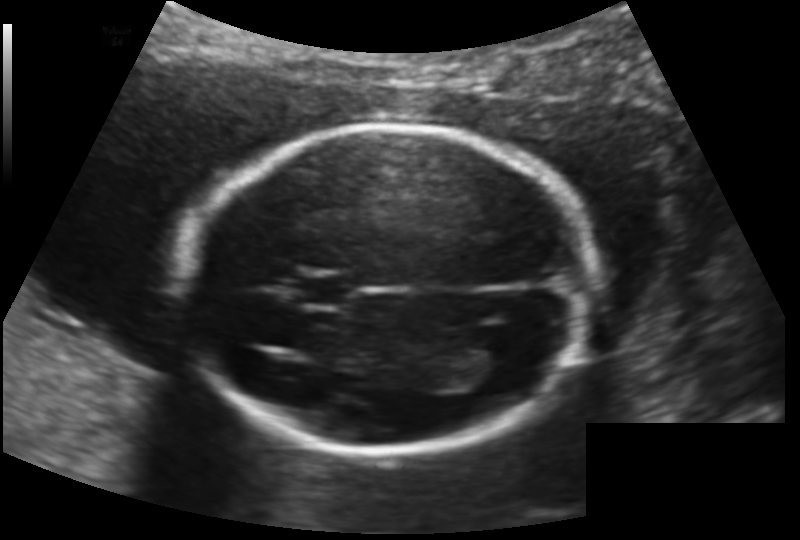
From this fetal ultrasound, estimate the head circumference (image width 116.3 mm).

Head circumference: 174.8 mm.